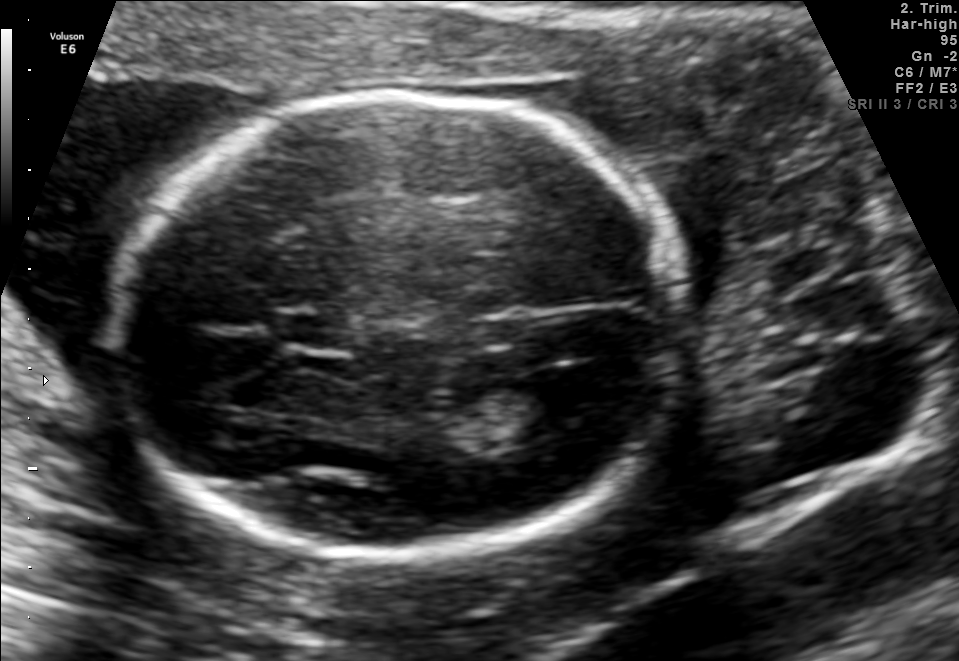
In this fetal brain, trans-ventricular plane, give the bounding box of the cavum septum pellucidum.

[269,309,364,354]